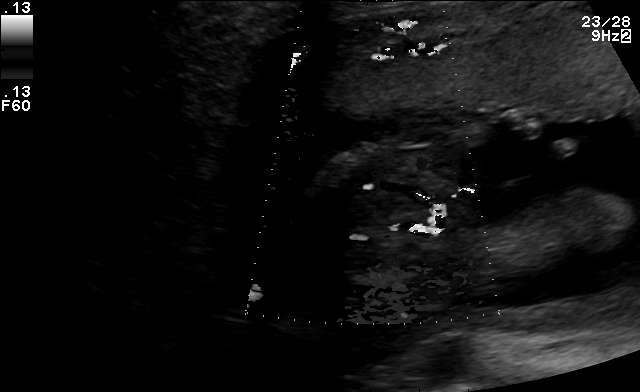
Which standard ultrasound plane is shown: fetal abdomen, fetal brain, fetal femur, fetal thorax, maternal cervix, or other? If it's fetal brain and one of the three standard brain planes (trans-thalamic, trans-cerebellum, trans-ventricular), name which.

Other